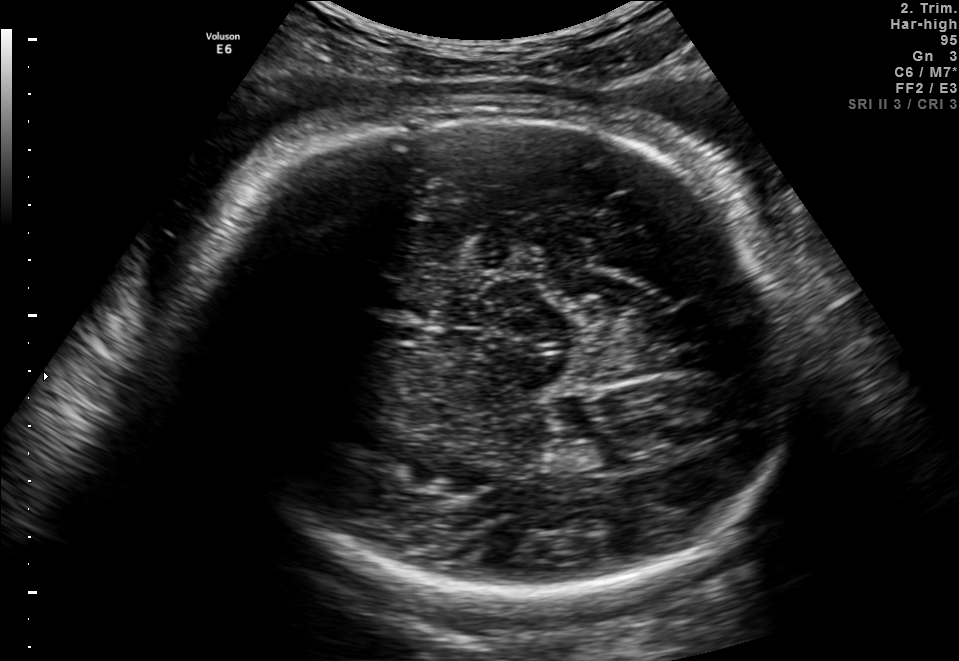
In this fetal brain, trans-thalamic plane, give bounding boxes for the head outline, cavum septum pellucidum (CSP), and lateral ventricle (LV), where visible.

Head: [193,116,804,601]